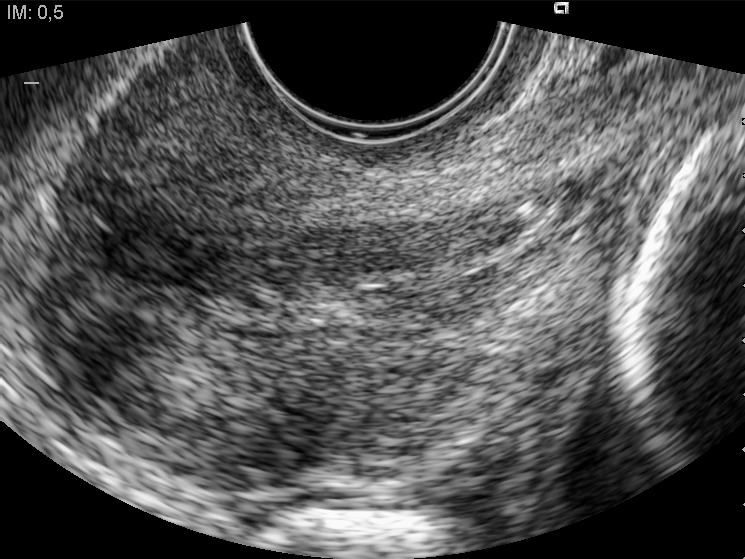
Identify the standard plane in this ultrasound image: fetal abdomen, fetal brain, fetal femur, fetal thorax, maternal cervix, or other. If it's fetal brain and one of the three standard brain planes (trans-thalamic, trans-cerebellum, trans-ventricular), name which.

Maternal cervix